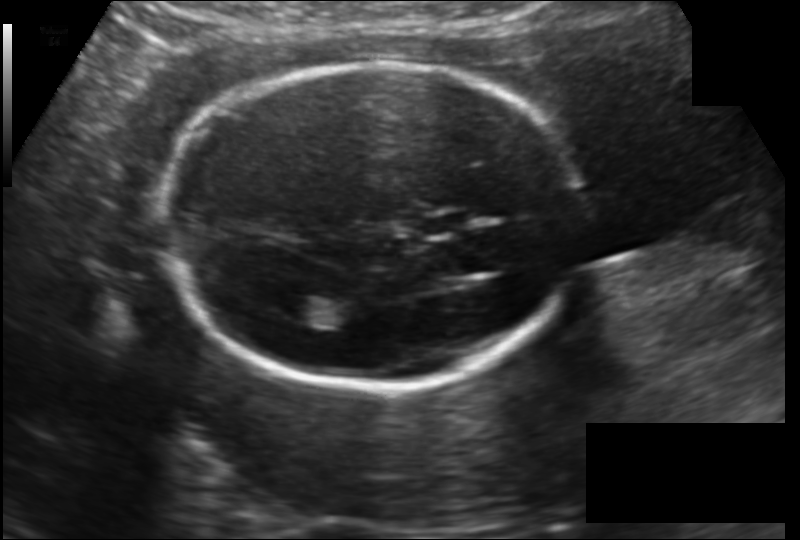
Fetal head ultrasound. Image width: 118.1 mm. Locate the lateral ventricle.

Lateral ventricle: [276,293,323,326]